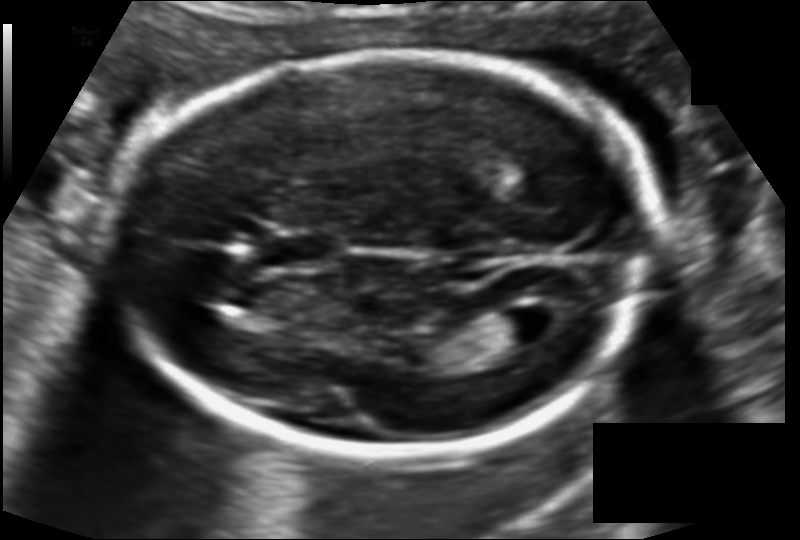
Fetal head ultrasound. Image width: 92.2 mm. Where is the cavum septum pellucidum?

CSP bounding box: [269,233,331,266]